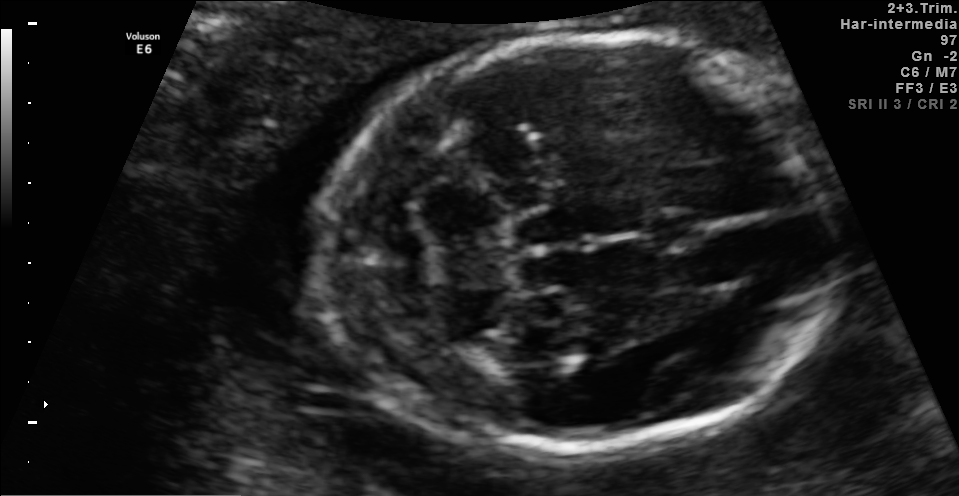
Fetal brain, trans-cerebellum plane. Locate the fetal head.

Head: [316,36,843,448]